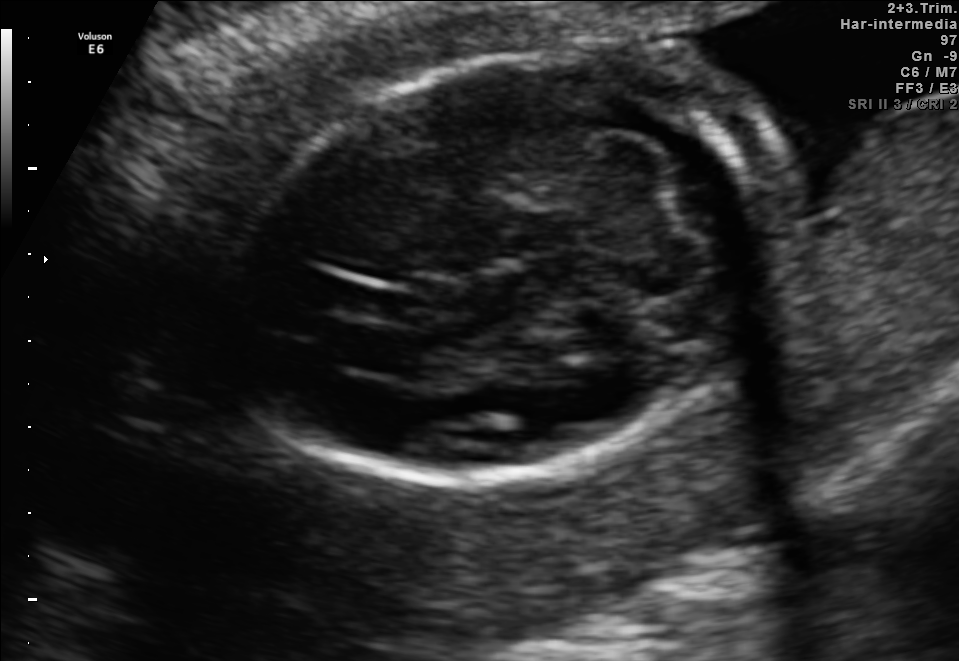
In this fetal brain, trans-cerebellum plane, give bounding boxes for the head outline, cavum septum pellucidum (CSP), and lateral ventricle (LV), where visible.

Head: [228,47,803,484]